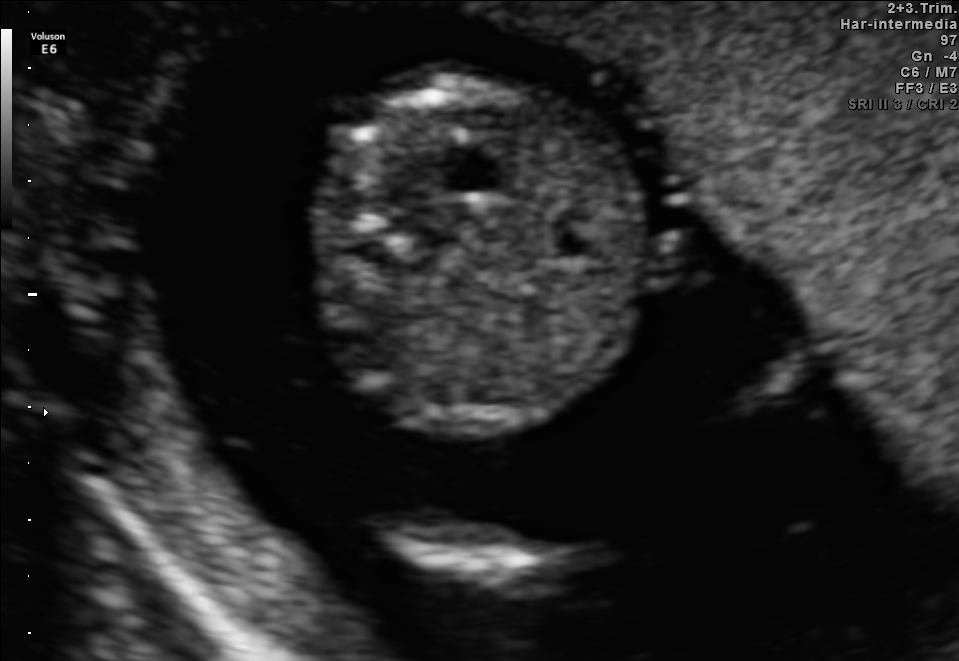
Classify this ultrasound image as one of these — fetal abdomen, fetal brain, fetal femur, fetal thorax, maternal cervix, or other. If it's fetal brain and one of the three standard brain planes (trans-thalamic, trans-cerebellum, trans-ventricular), name which.

Fetal abdomen